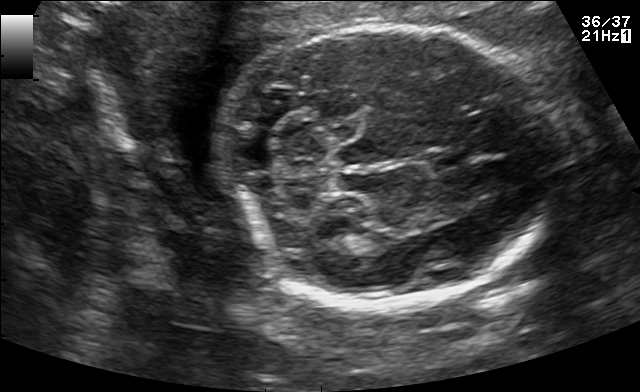
Fetal brain, trans-cerebellum plane. Locate the fetal head.

Head: [220,25,558,305]